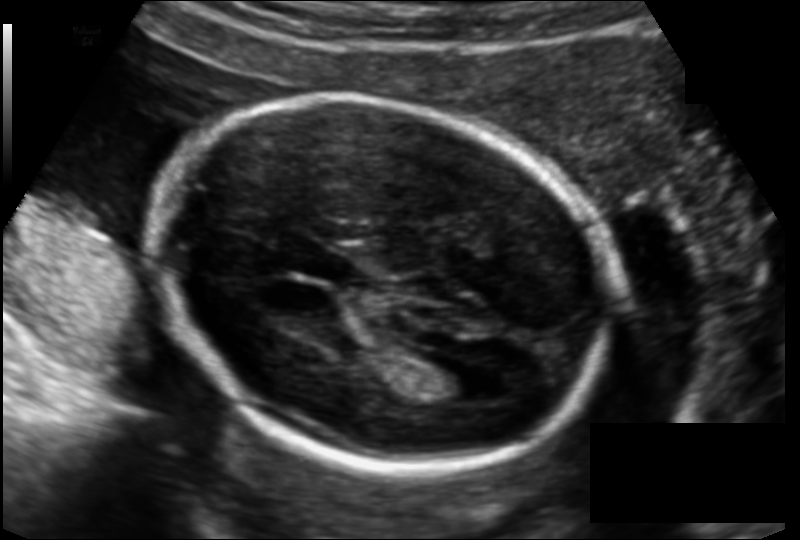
Fetal head ultrasound. Image width: 107.7 mm. Locate the fetal head.

Head: [153,100,611,468]